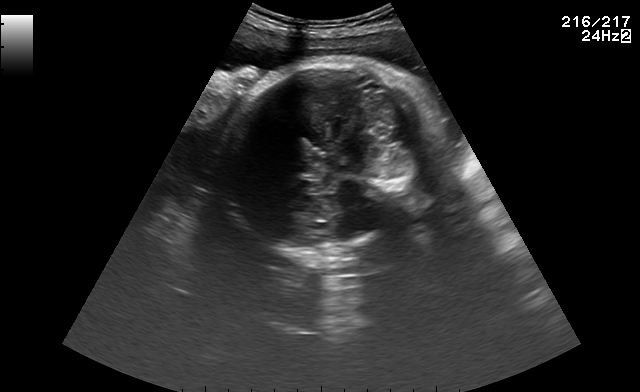
Identify the standard plane in this ultrasound image: fetal abdomen, fetal brain, fetal femur, fetal thorax, maternal cervix, or other. If it's fetal brain and one of the three standard brain planes (trans-thalamic, trans-cerebellum, trans-ventricular), name which.

Fetal brain (trans-cerebellum plane)